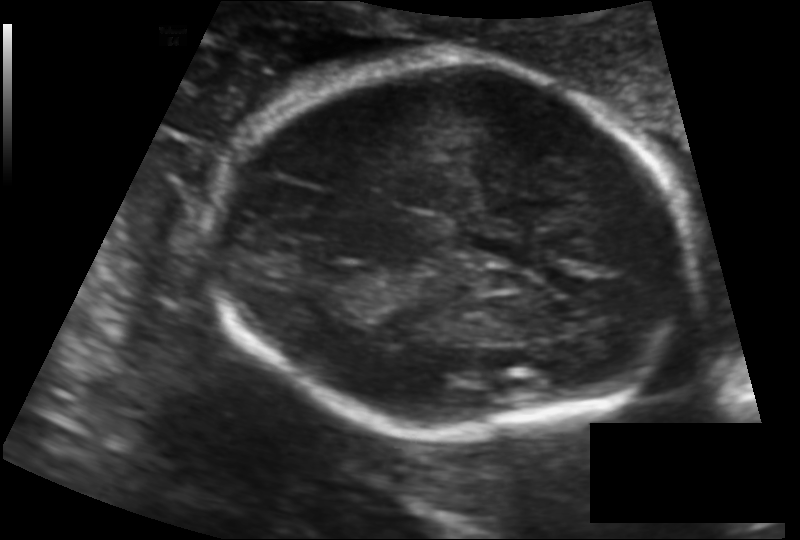
In this fetal head ultrasound, give bounding boxes for the head outline, cavum septum pellucidum (CSP), and lateral ventricle (LV), where visible. Image width: 102.5 mm.

Head: [212,59,688,437]